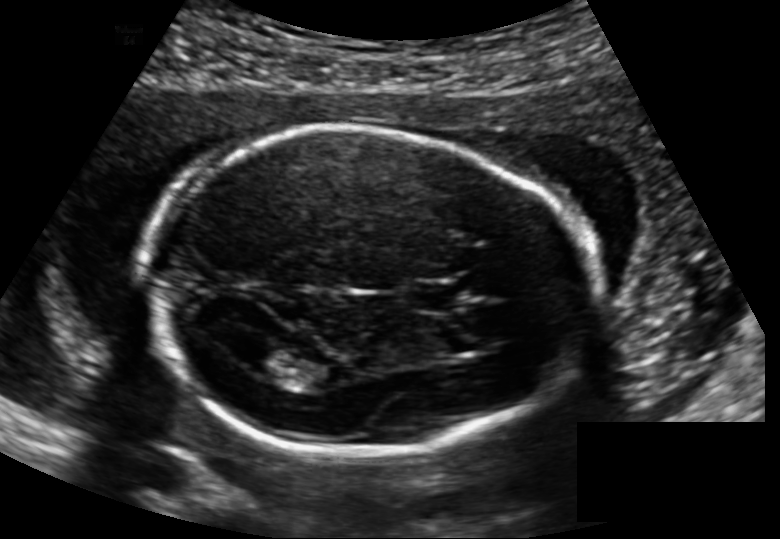
Estimate the fetal head circumference from this 2D ultrasound.

Head circumference: 185.6 mm (image width 115.4 mm).